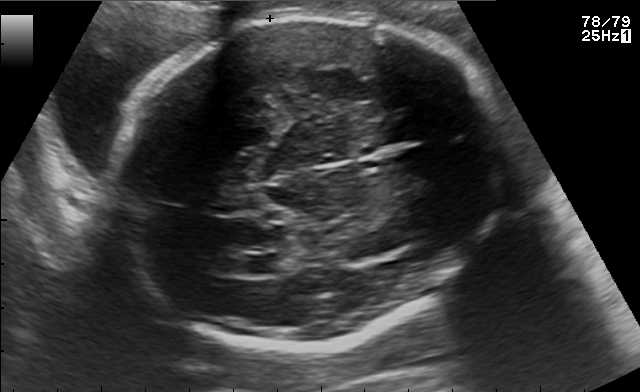
Fetal brain, trans-ventricular plane. Give [x1,y1,x2,y2] bounding boxes for each visible structure among: fetal head, CSP, LV.

Head: [113,13,518,354]
Lateral ventricle: [233,253,282,274]